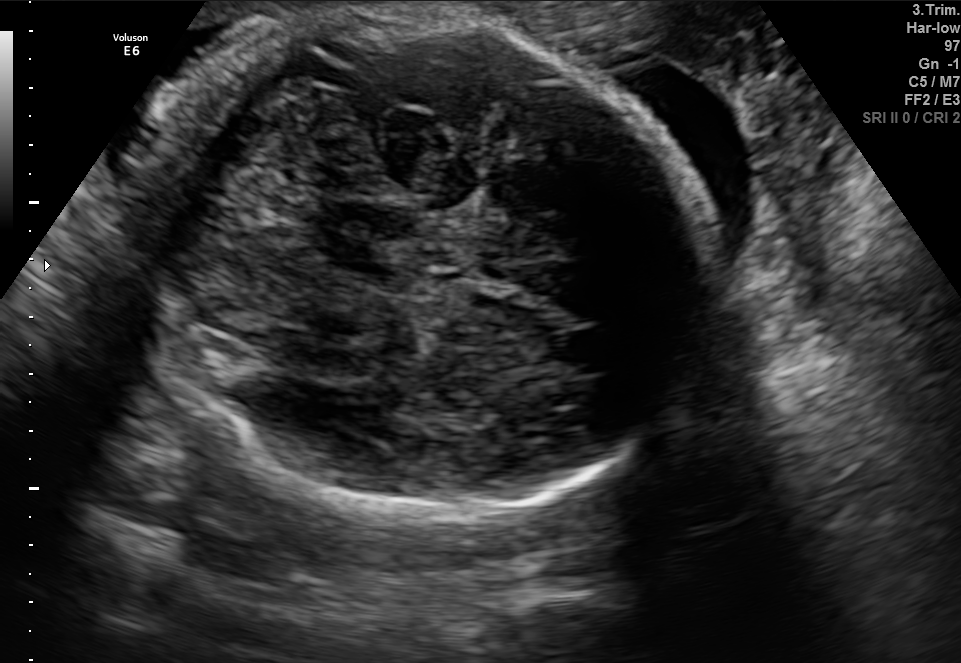
Fetal brain, trans-cerebellum plane. Locate the fetal head and, if visible, the cavum septum pellucidum (CSP) and lateral ventricle (LV). Give bounding boxes as [x1,y1,x2,y2].

Head: [118,17,698,510]